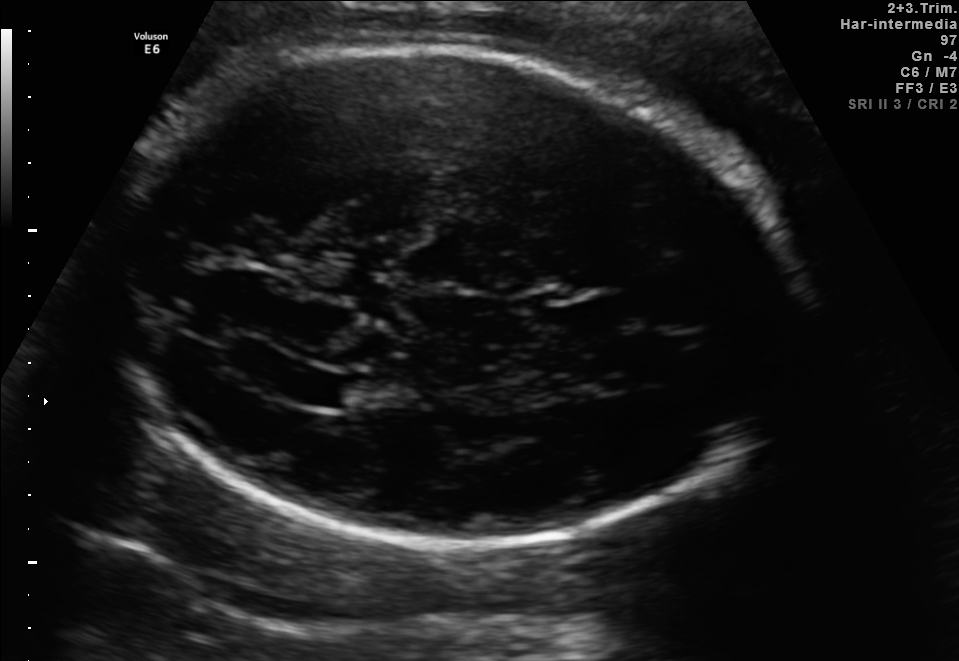
Fetal brain, trans-ventricular plane. Where is the fetal head?

Head bounding box: [99,37,808,562]